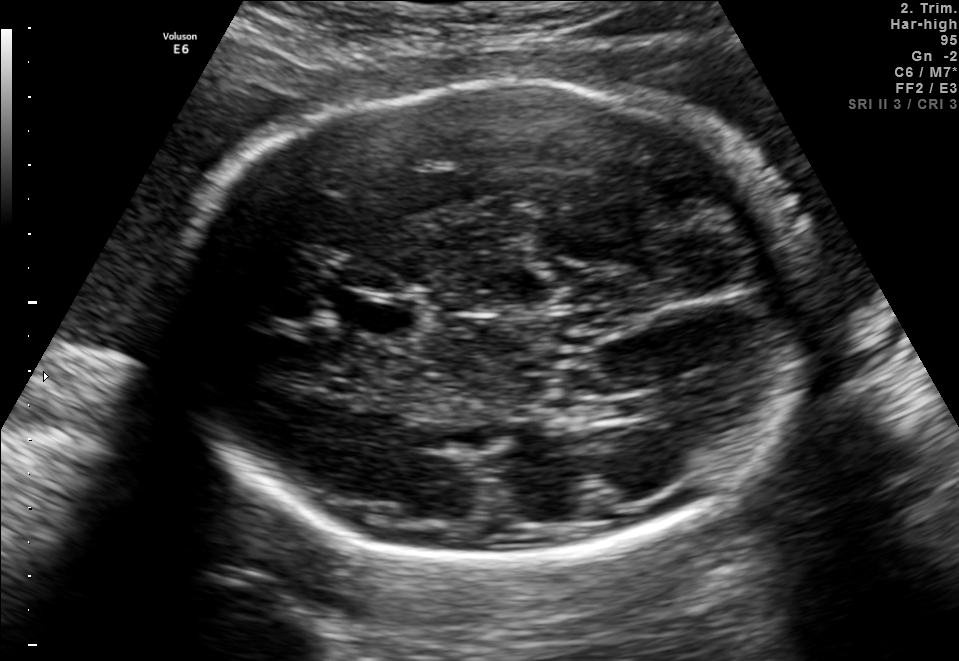
Fetal brain, trans-thalamic plane. Locate the fetal head and, if visible, the cavum septum pellucidum (CSP) and lateral ventricle (LV). Give bounding boxes as [x1,y1,x2,y2].

Head: [170,80,819,559]
CSP: [345,295,417,338]
Lateral ventricle: [613,389,663,423]